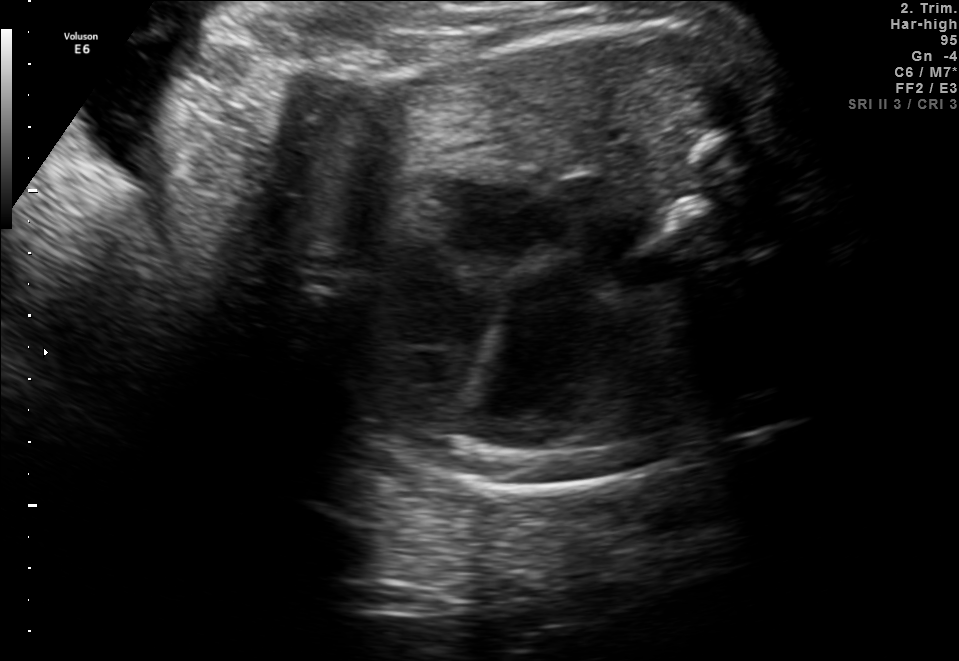
Classify this ultrasound image as one of these — fetal abdomen, fetal brain, fetal femur, fetal thorax, maternal cervix, or other. If it's fetal brain and one of the three standard brain planes (trans-thalamic, trans-cerebellum, trans-ventricular), name which.

Fetal thorax